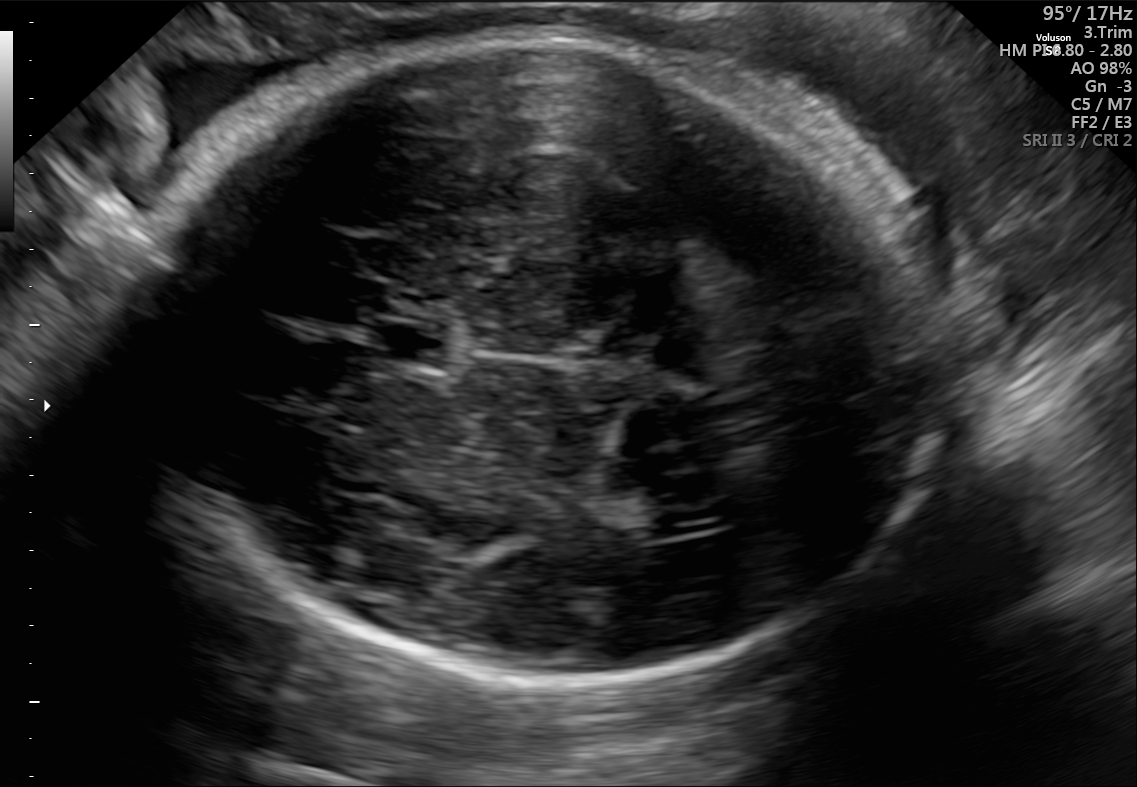
Fetal brain, trans-ventricular plane. Locate the cavum septum pellucidum.

CSP: [370,318,437,366]